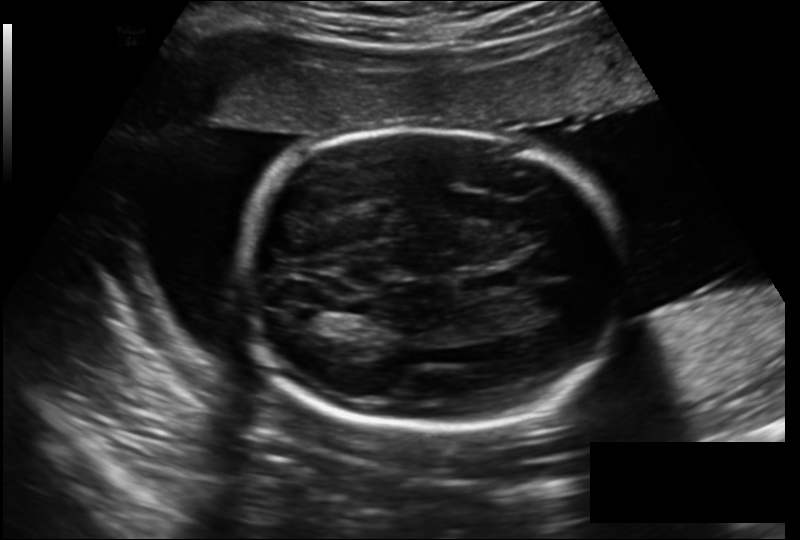
Measure the fetal head circumference shown in this ultrasound image. Image width: 164.7 mm.

Head circumference: 228.2 mm.